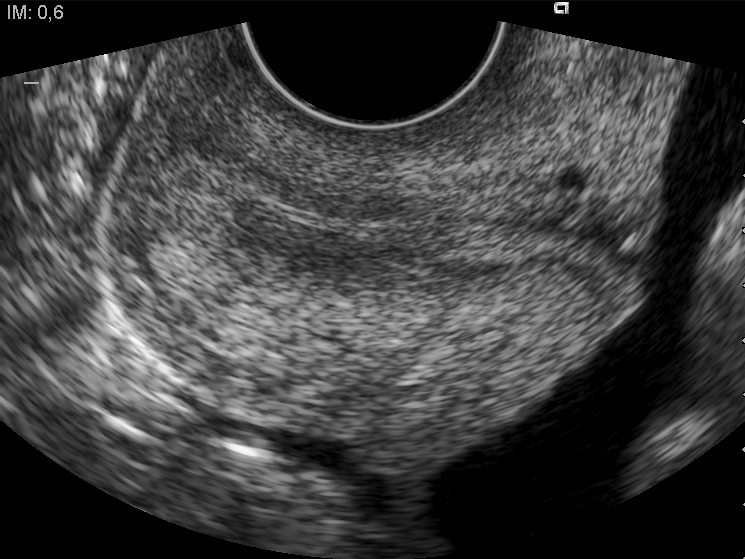
Classify this ultrasound image as one of these — fetal abdomen, fetal brain, fetal femur, fetal thorax, maternal cervix, or other. If it's fetal brain and one of the three standard brain planes (trans-thalamic, trans-cerebellum, trans-ventricular), name which.

Maternal cervix